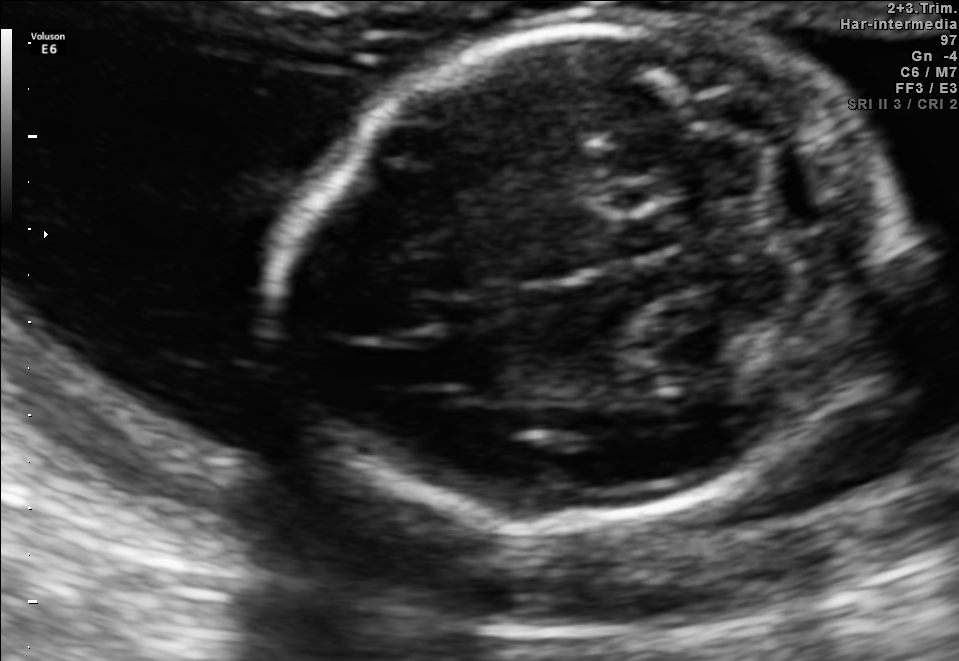
Fetal brain, trans-cerebellum plane. Where is the fetal head?

Head bounding box: [281,23,900,530]